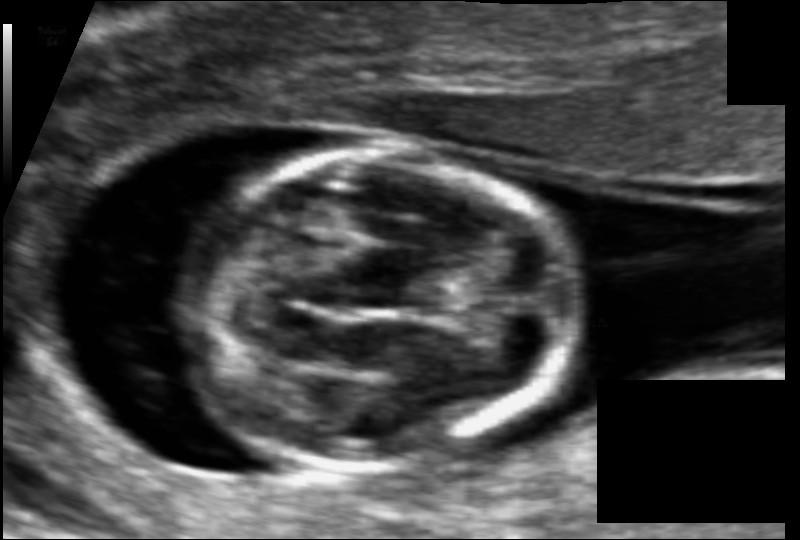
What is the fetal head circumference? Image width is 53.6 mm.

79.0 mm